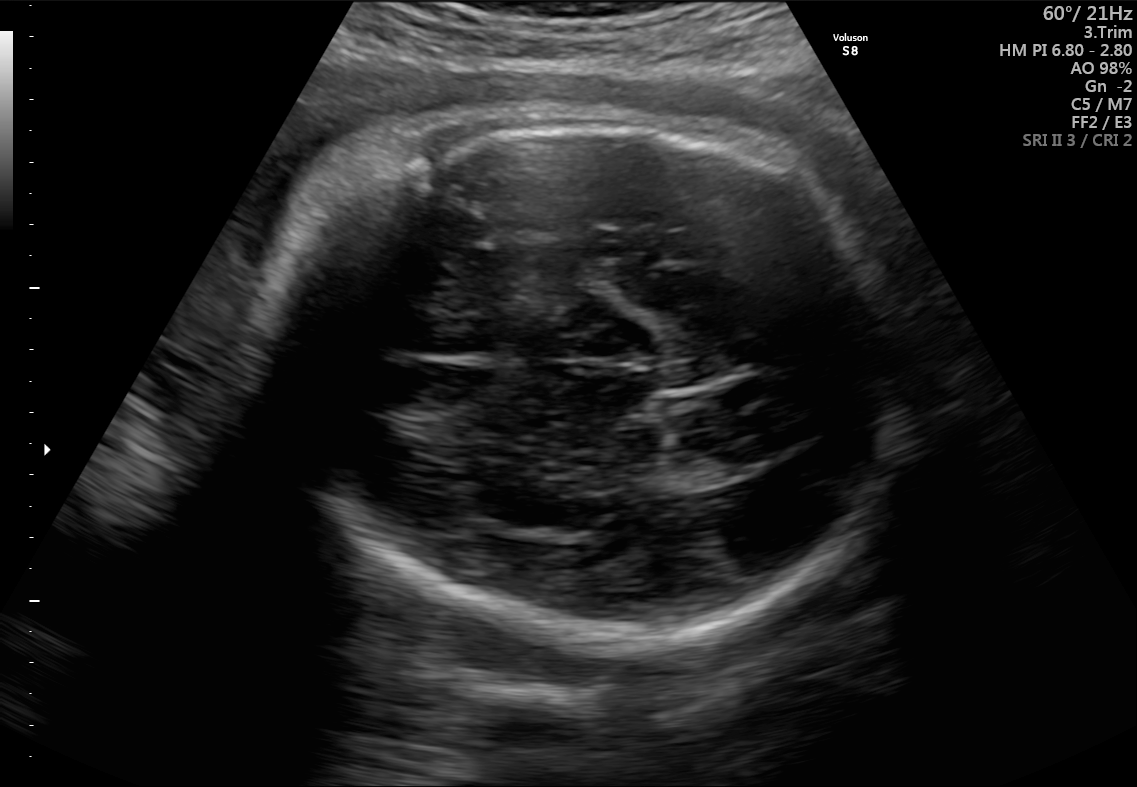
In this fetal brain, trans-thalamic plane, give the bounding box of the lateral ventricle.

[706,430,779,486]